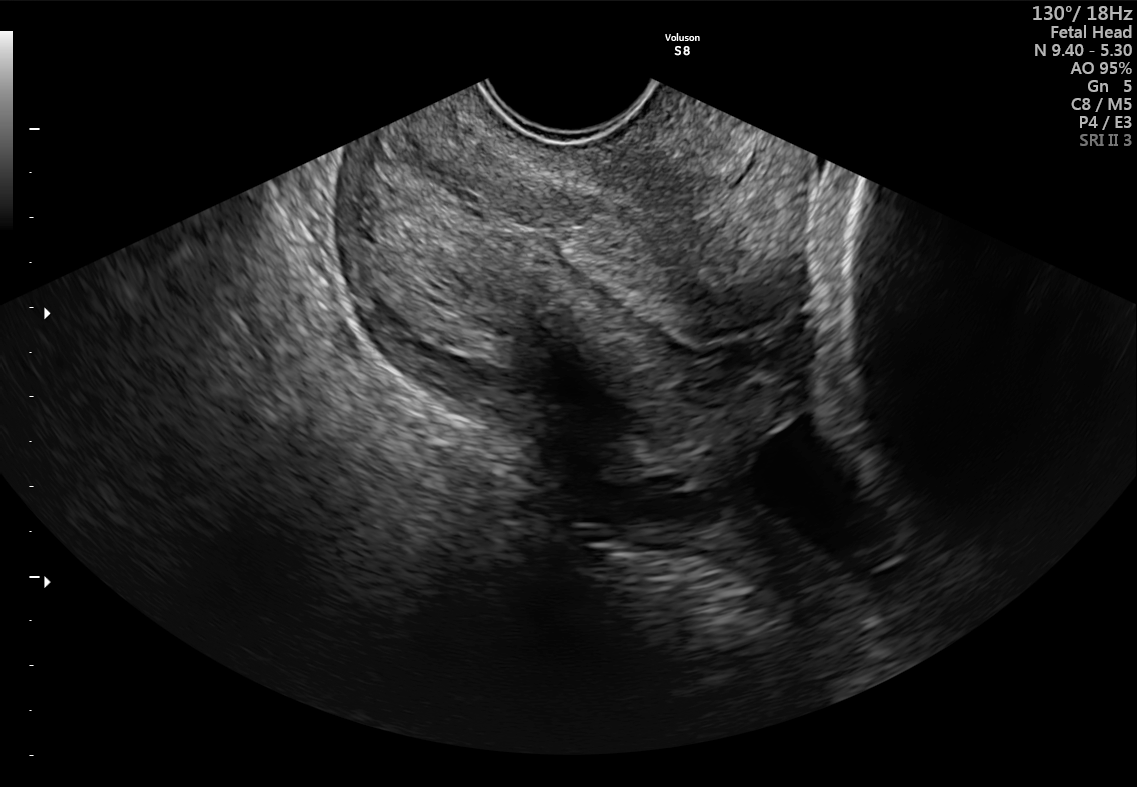
Which standard ultrasound plane is shown: fetal abdomen, fetal brain, fetal femur, fetal thorax, maternal cervix, or other? If it's fetal brain and one of the three standard brain planes (trans-thalamic, trans-cerebellum, trans-ventricular), name which.

Maternal cervix